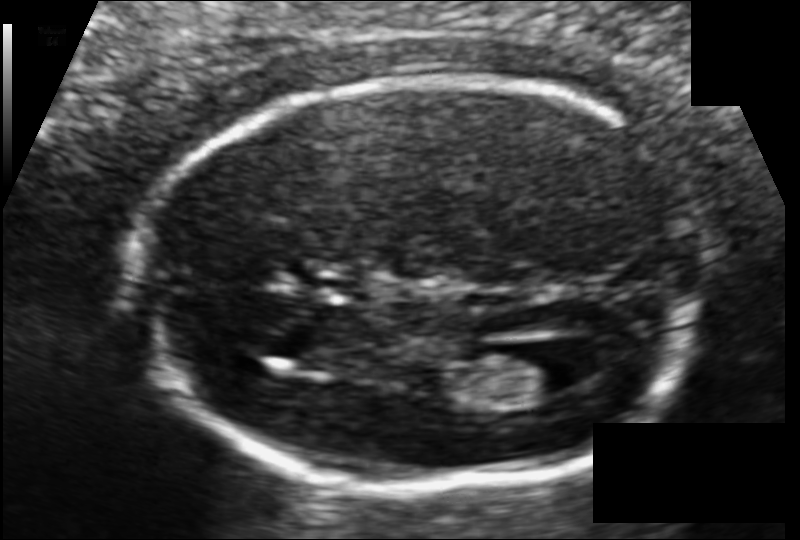
In this fetal head ultrasound, give the bounding box of the lateral ventricle. Image width: 83.6 mm.

[493,336,589,405]